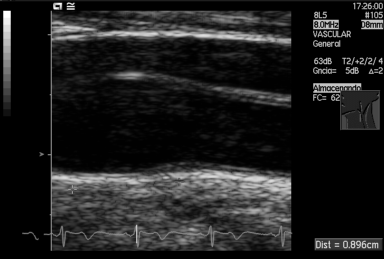
Identify the standard plane in this ultrasound image: fetal abdomen, fetal brain, fetal femur, fetal thorax, maternal cervix, or other. If it's fetal brain and one of the three standard brain planes (trans-thalamic, trans-cerebellum, trans-ventricular), name which.

Other